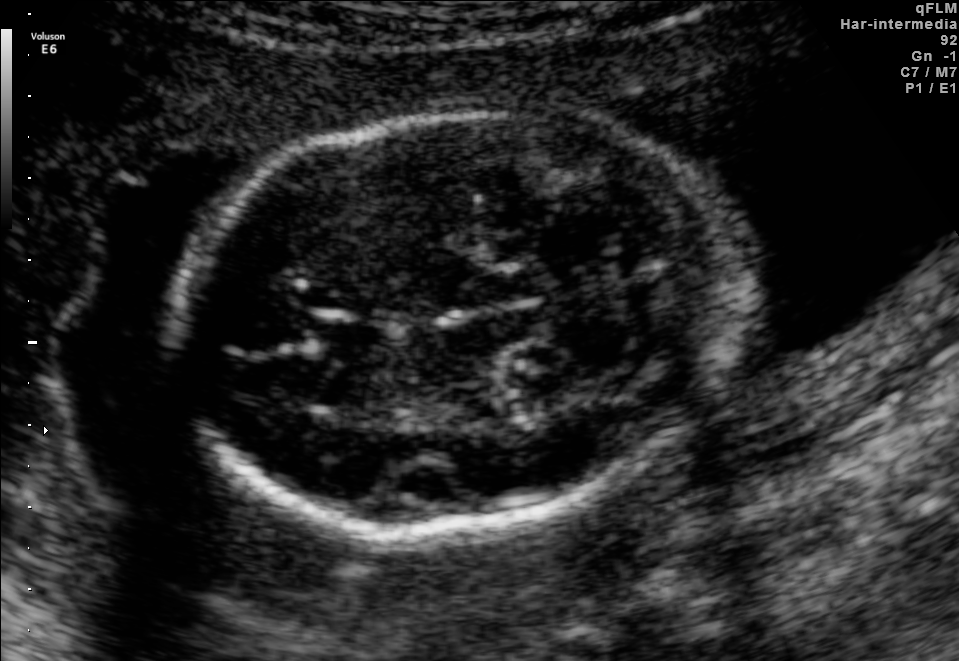
Fetal brain, trans-cerebellum plane. Locate the cavum septum pellucidum.

CSP: [318,316,393,361]